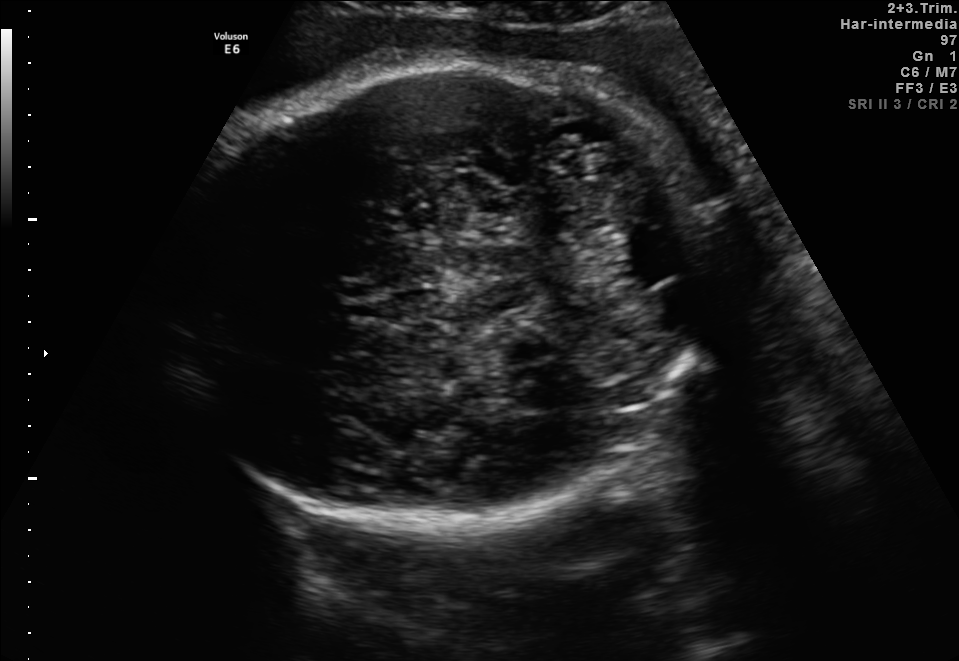
In this fetal brain, trans-cerebellum plane, give bounding boxes for the head outline, cavum septum pellucidum (CSP), and lateral ventricle (LV), where visible.

Head: [164,58,715,517]